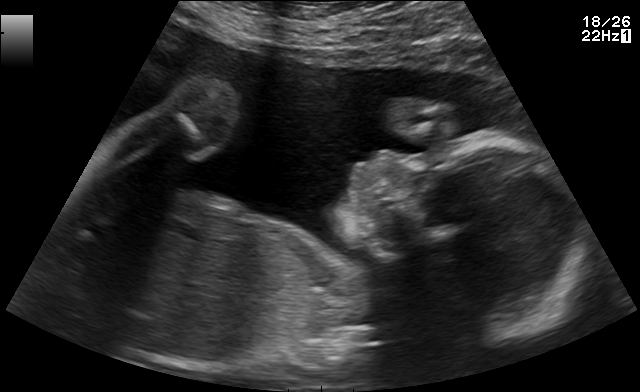
Identify the standard plane in this ultrasound image: fetal abdomen, fetal brain, fetal femur, fetal thorax, maternal cervix, or other. If it's fetal brain and one of the three standard brain planes (trans-thalamic, trans-cerebellum, trans-ventricular), name which.

Other